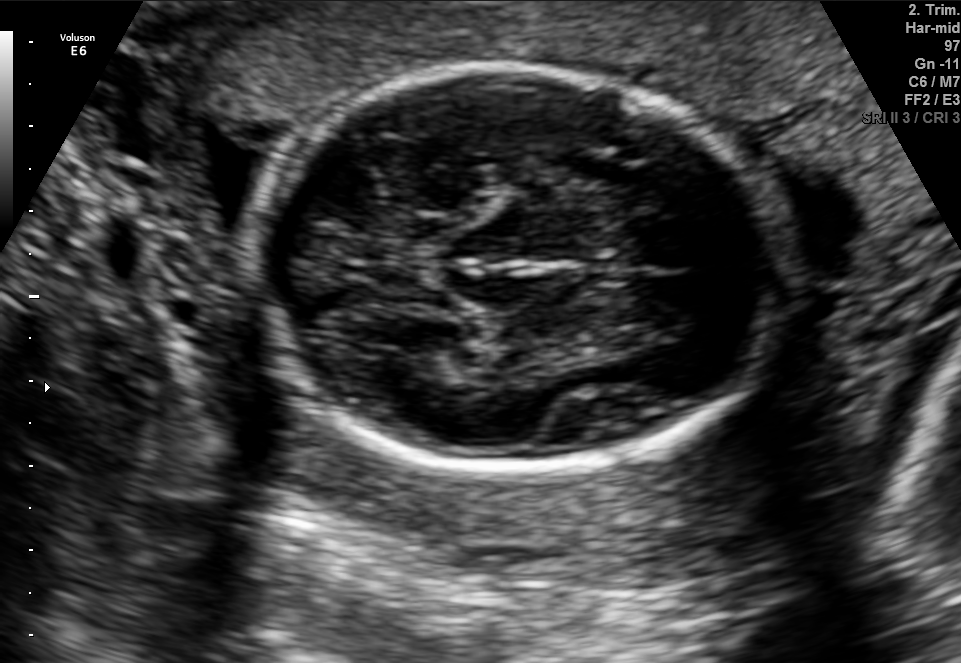
In this fetal brain, trans-thalamic plane, give bounding boxes for the head outline, cavum septum pellucidum (CSP), and lateral ventricle (LV), where visible.

Head: [254,68,776,468]